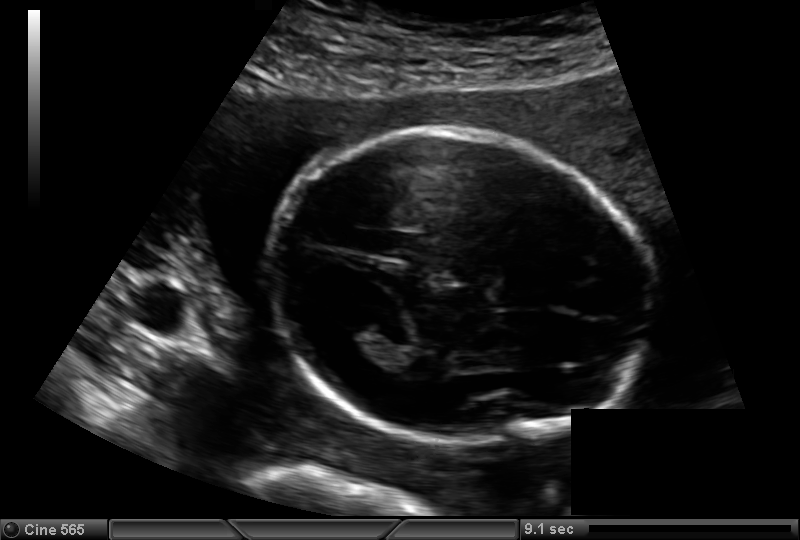
What is the fetal head circumference? Image width is 113.5 mm.

160.4 mm